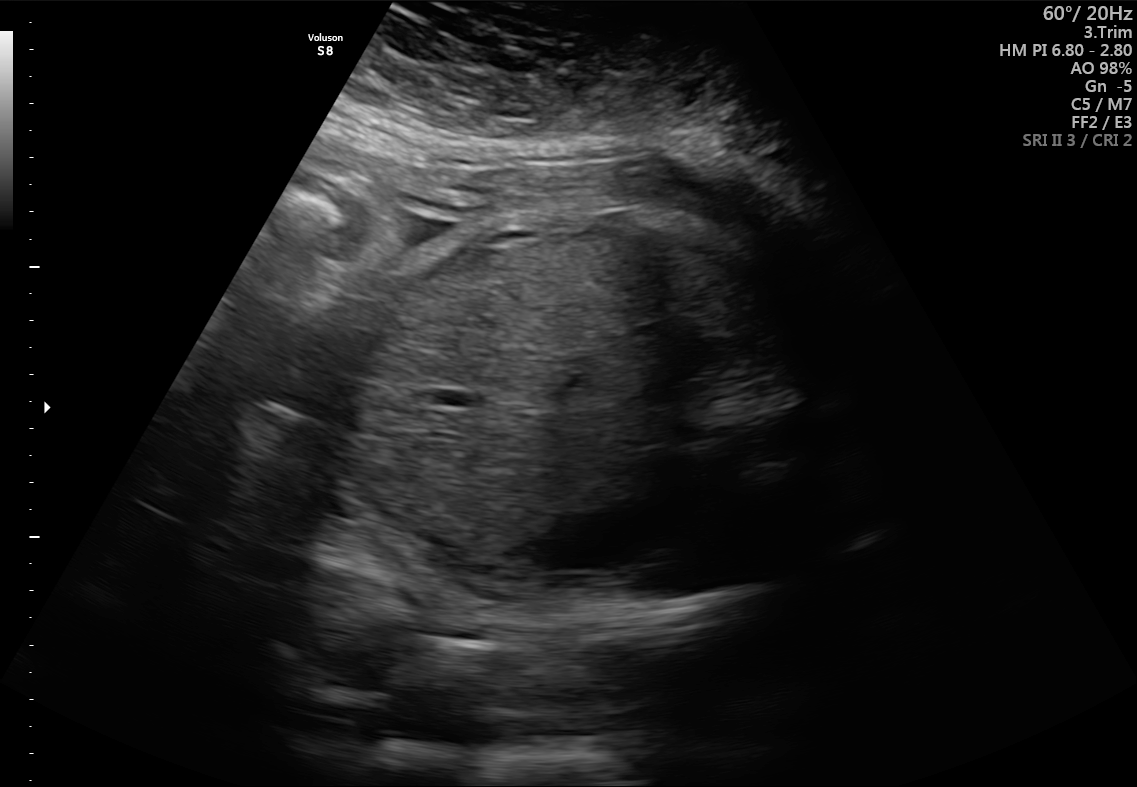
Classify this ultrasound image as one of these — fetal abdomen, fetal brain, fetal femur, fetal thorax, maternal cervix, or other. If it's fetal brain and one of the three standard brain planes (trans-thalamic, trans-cerebellum, trans-ventricular), name which.

Fetal abdomen